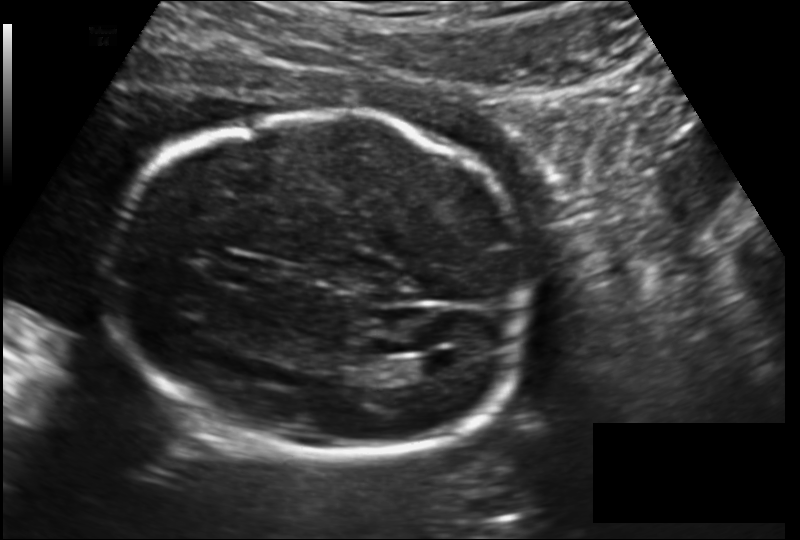
Fetal head ultrasound. Image width: 125.8 mm. Locate the cavum septum pellucidum.

CSP: [217,252,272,289]